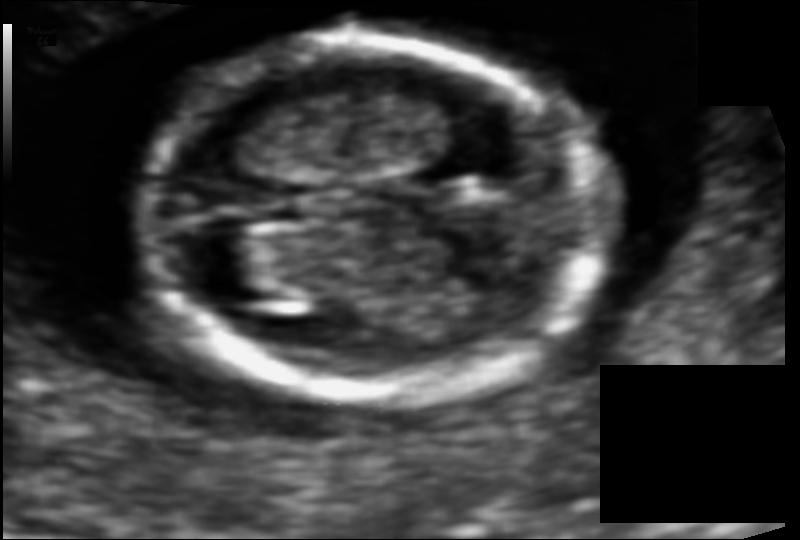
Measure the fetal head circumference shown in this ultrasound image. Image width: 59.6 mm.

Head circumference: 99.4 mm.